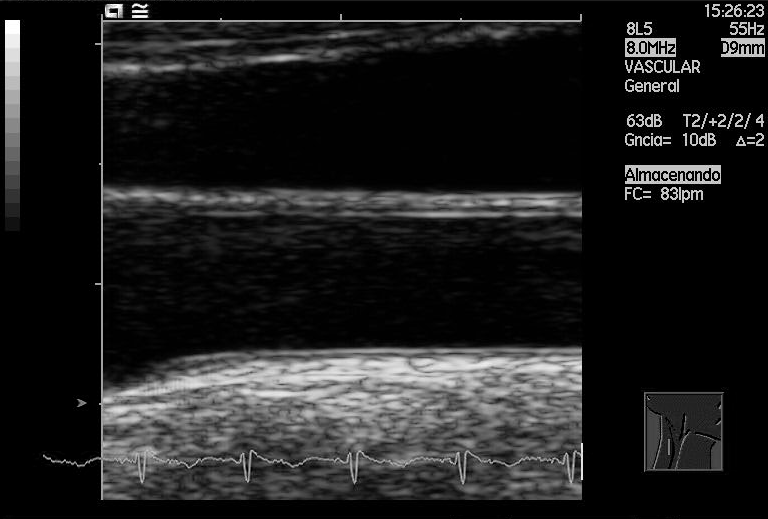
Which standard ultrasound plane is shown: fetal abdomen, fetal brain, fetal femur, fetal thorax, maternal cervix, or other? If it's fetal brain and one of the three standard brain planes (trans-thalamic, trans-cerebellum, trans-ventricular), name which.

Other